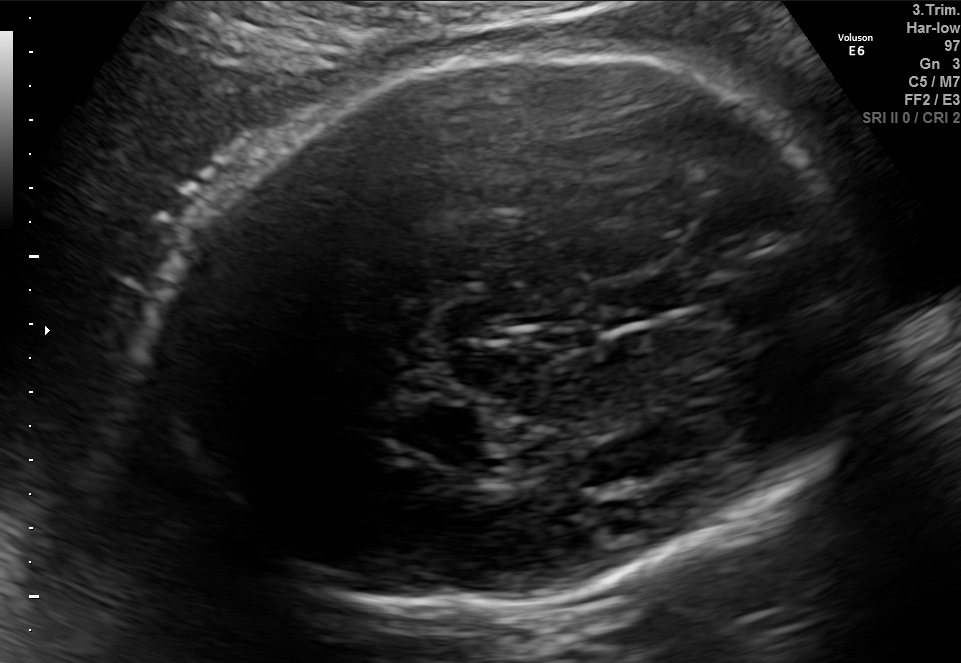
Fetal brain, trans-thalamic plane. Locate the fetal head and, if visible, the cavum septum pellucidum (CSP) and lateral ventricle (LV). Give bounding boxes as [x1,y1,x2,y2].

Head: [150,48,863,607]
CSP: [589,267,693,332]